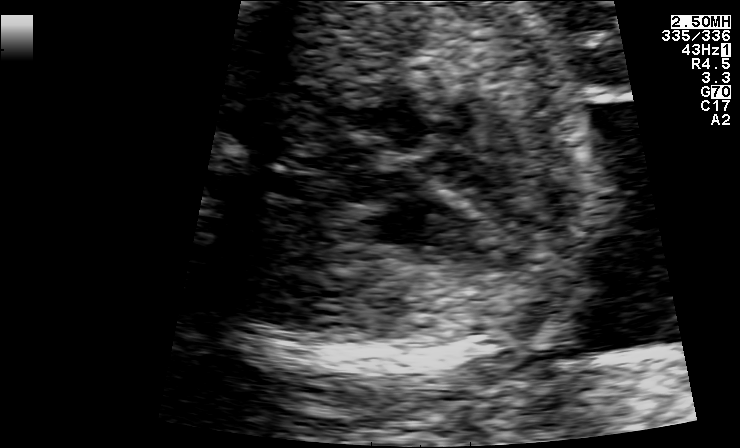
Which standard ultrasound plane is shown: fetal abdomen, fetal brain, fetal femur, fetal thorax, maternal cervix, or other? If it's fetal brain and one of the three standard brain planes (trans-thalamic, trans-cerebellum, trans-ventricular), name which.

Fetal thorax